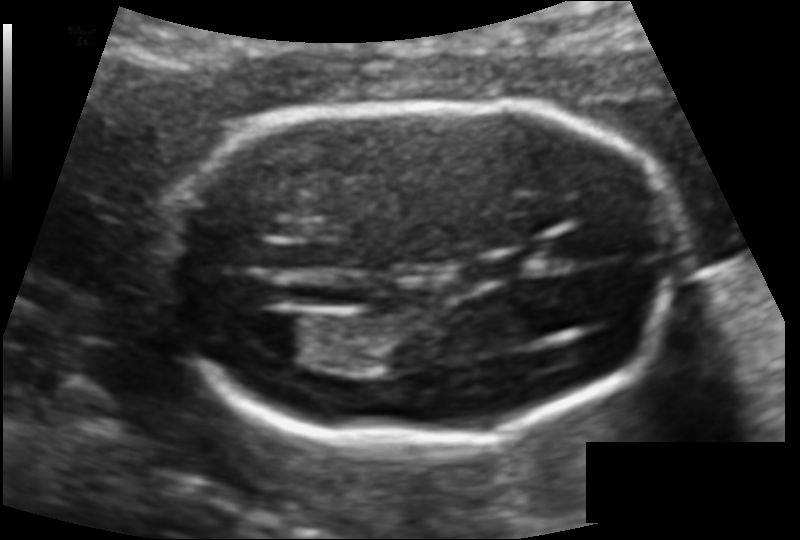
Fetal head ultrasound. Image width: 87.1 mm. Give [x1,y1,x2,y2] bounding boxes for each visible structure among: fetal head, CSP, LV.

Head: [154,104,681,438]
CSP: [545,221,611,271]
Lateral ventricle: [229,307,312,359]